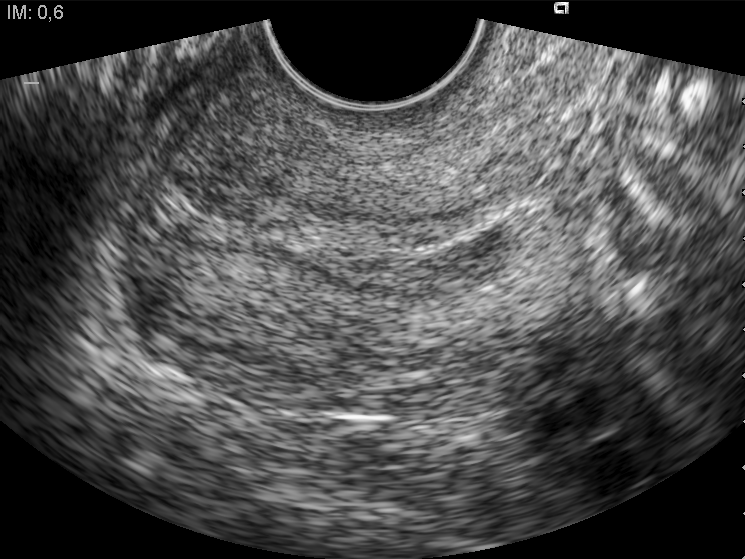
Identify the standard plane in this ultrasound image: fetal abdomen, fetal brain, fetal femur, fetal thorax, maternal cervix, or other. If it's fetal brain and one of the three standard brain planes (trans-thalamic, trans-cerebellum, trans-ventricular), name which.

Maternal cervix